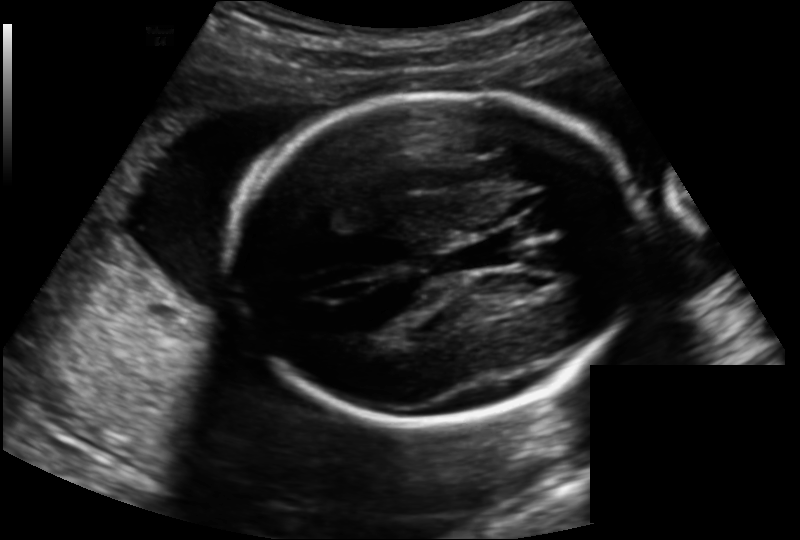
Fetal head ultrasound. Image width: 130.7 mm. Locate the fetal head.

Head: [233,94,646,422]